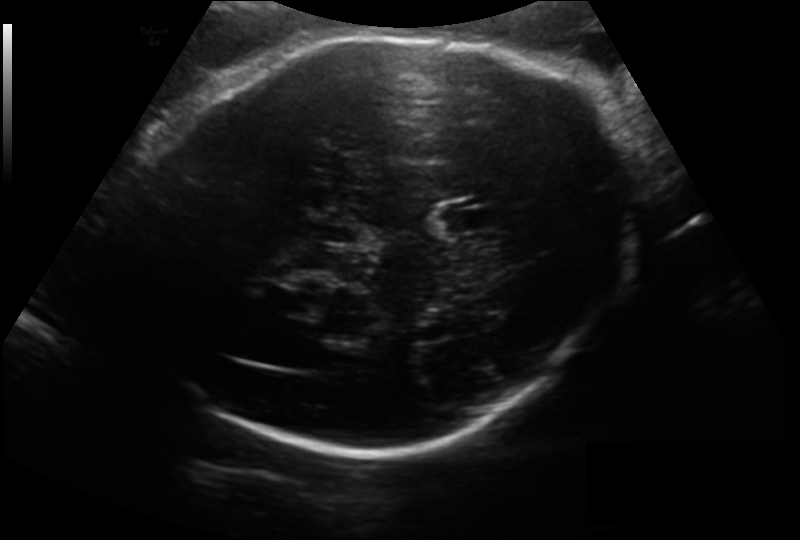
In this fetal head ultrasound, give bounding boxes for the head outline, cavum septum pellucidum (CSP), and lateral ventricle (LV), where visible. Image width: 160.1 mm.

Head: [138,35,626,448]
CSP: [436,197,503,238]